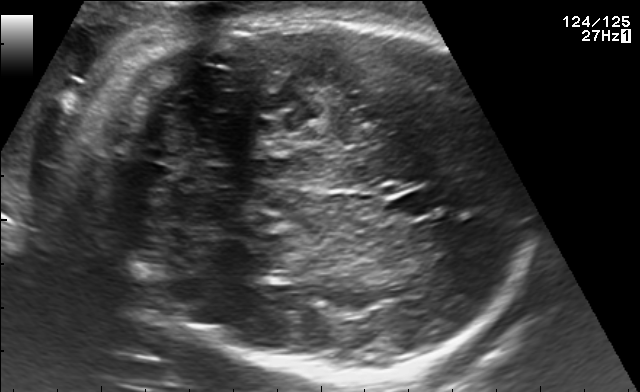
Fetal brain, trans-cerebellum plane. Locate the cavum septum pellucidum.

CSP: [382,184,441,230]